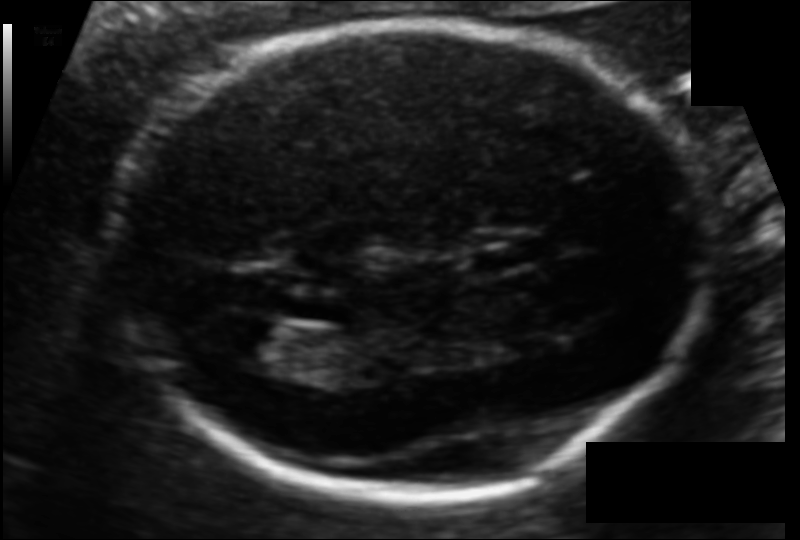
Fetal head ultrasound. Image width: 85.1 mm. Locate the fetal head and, if visible, the cavum septum pellucidum (CSP) and lateral ventricle (LV). Give bounding boxes as [x1,y1,x2,y2].

Head: [118,21,707,491]
CSP: [462,231,544,279]
Lateral ventricle: [210,312,305,379]